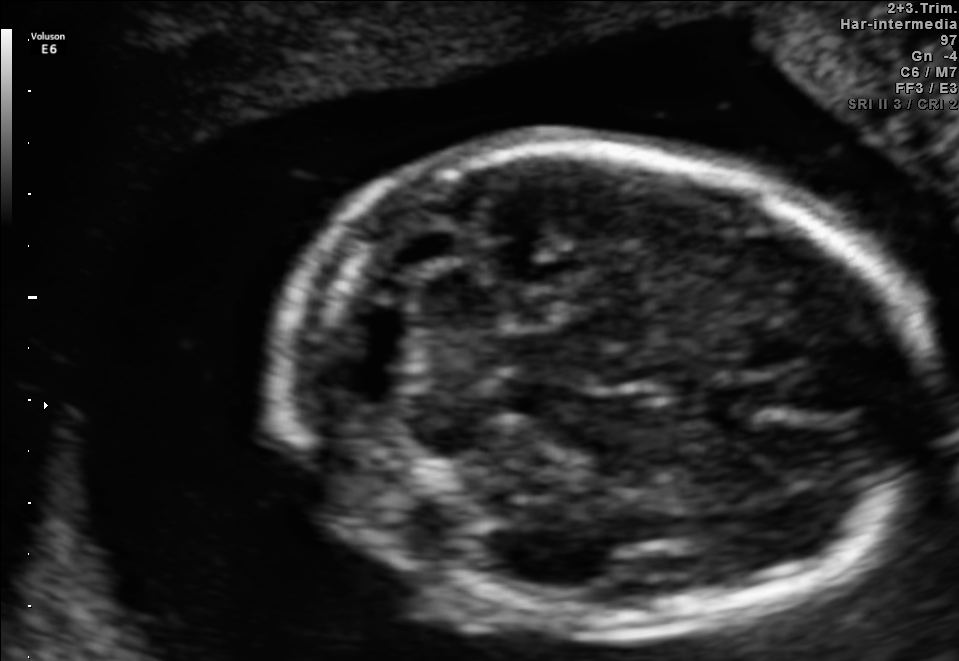
Fetal brain, trans-cerebellum plane. Where is the fetal head?

Head bounding box: [272,146,925,637]